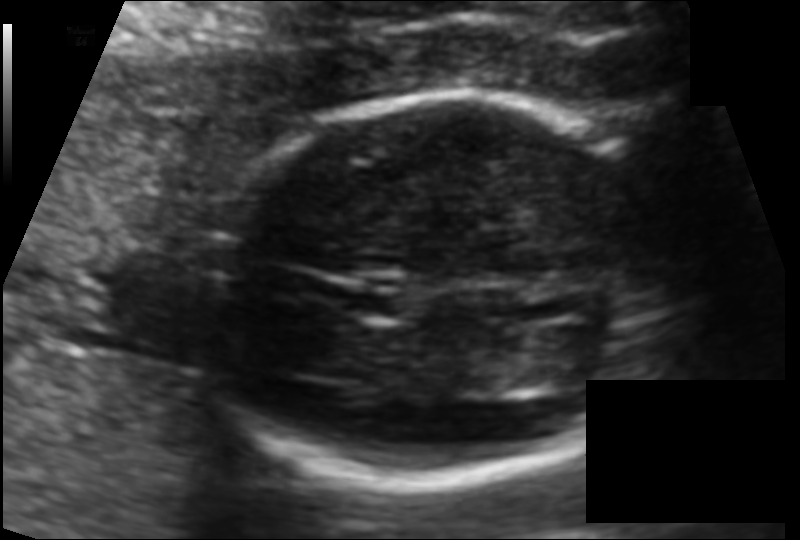
Estimate the fetal head circumference from this 2D ultrasound. Image width: 80.0 mm.

Head circumference: 142.2 mm.